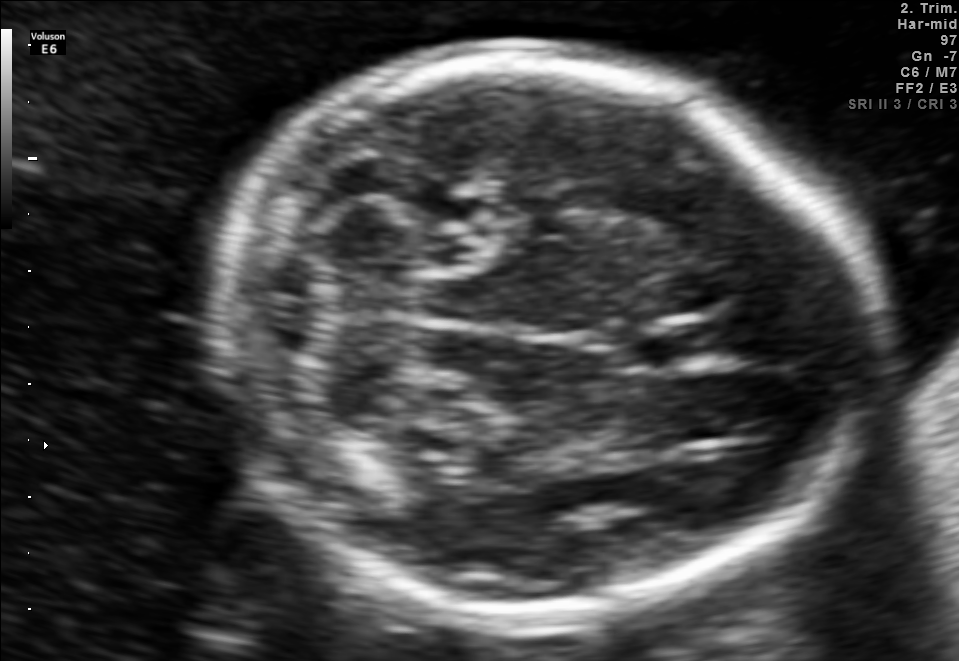
Fetal brain, trans-cerebellum plane. Locate the fetal head and, if visible, the cavum septum pellucidum (CSP) and lateral ventricle (LV). Give bounding boxes as [x1,y1,x2,y2].

Head: [214,59,867,618]
CSP: [621,310,732,374]